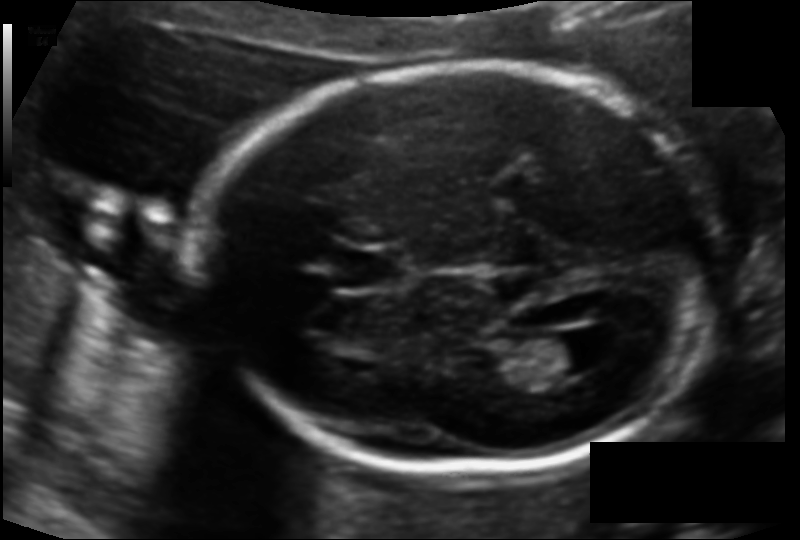
Fetal head ultrasound. Image width: 94.2 mm. Where is the cavum septum pellucidum?

CSP bounding box: [338,251,404,287]